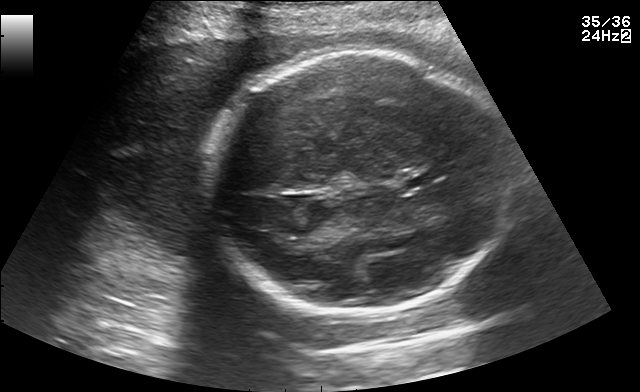
Fetal brain, trans-thalamic plane. Locate the fetal head.

Head: [206,49,509,312]